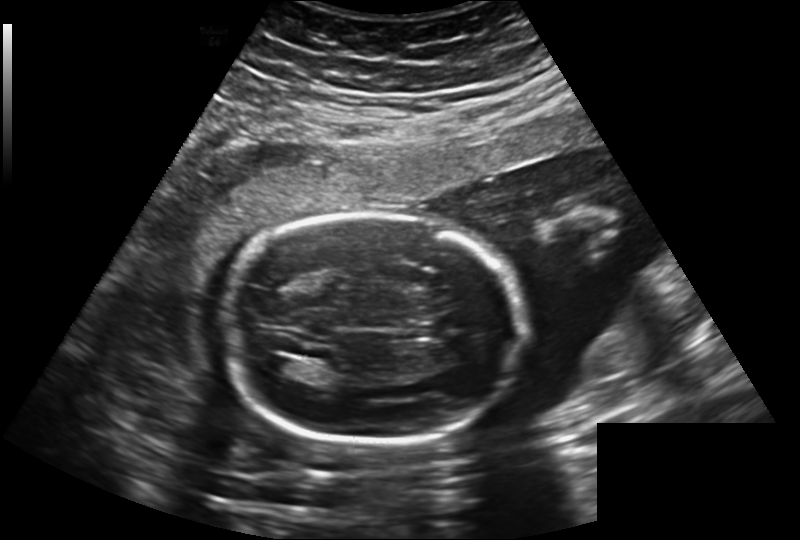
Fetal head ultrasound. Image width: 192.6 mm. Where is the fetal head?

Head bounding box: [225,214,523,447]